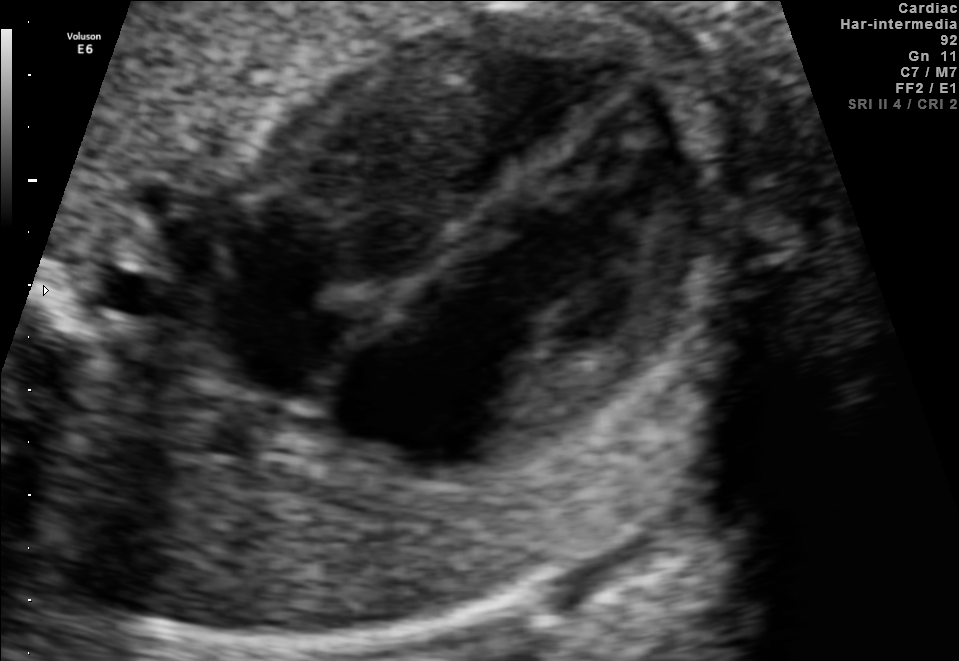
This is a 2D ultrasound frame. Does it show fetal abdomen, fetal brain, fetal femur, fetal thorax, maternal cervix, or other? If it's fetal brain and one of the three standard brain planes (trans-thalamic, trans-cerebellum, trans-ventricular), name which.

Fetal thorax